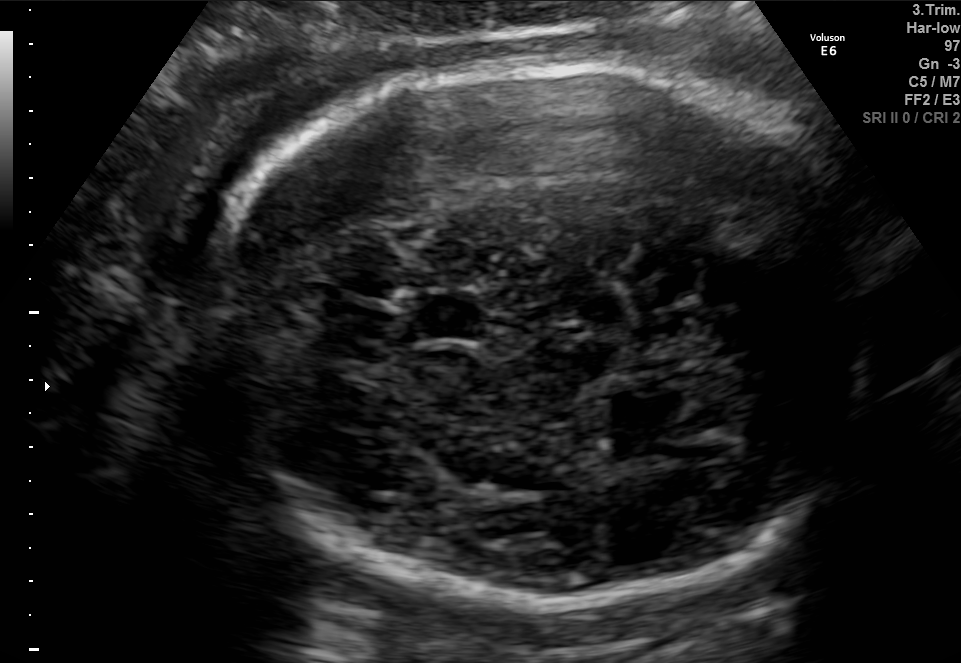
Fetal brain, trans-thalamic plane. Where is the fetal head?

Head bounding box: [191,61,894,594]